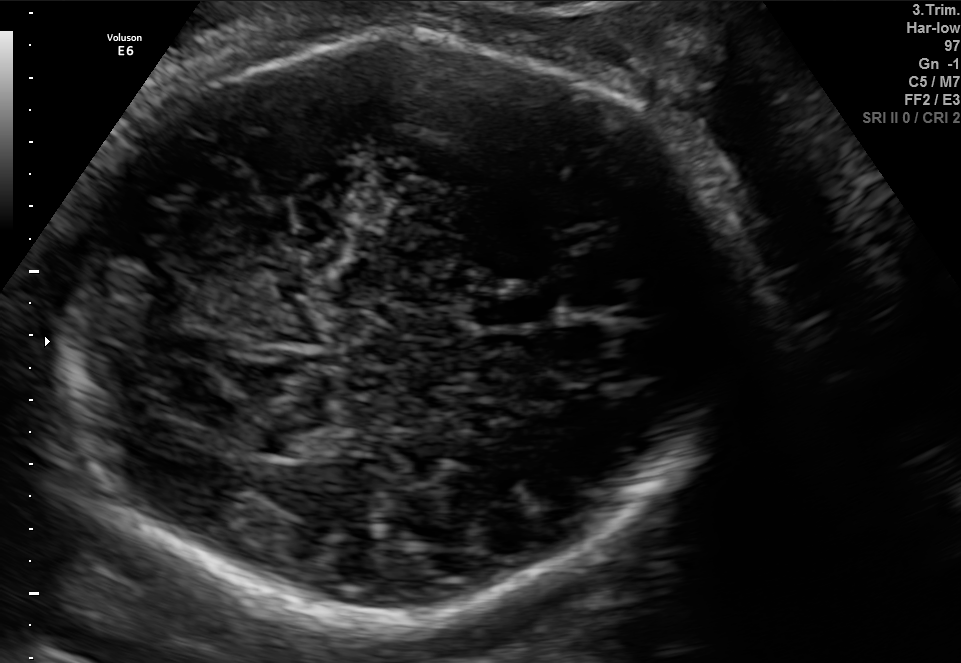
Identify the standard plane in this ultrasound image: fetal abdomen, fetal brain, fetal femur, fetal thorax, maternal cervix, or other. If it's fetal brain and one of the three standard brain planes (trans-thalamic, trans-cerebellum, trans-ventricular), name which.

Fetal brain (trans-cerebellum plane)